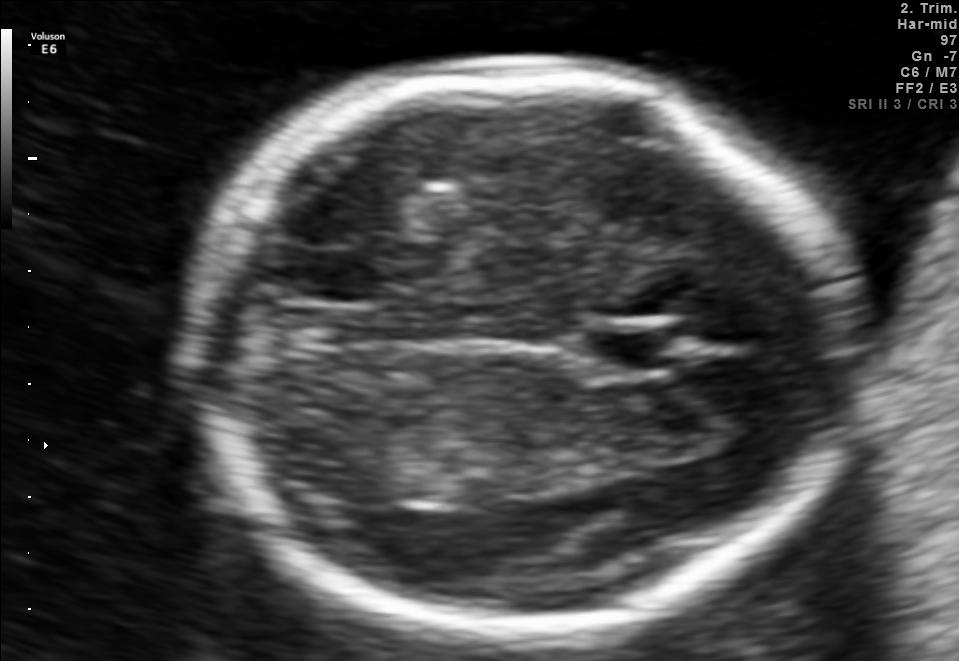
Fetal brain, trans-thalamic plane. Locate the cavum septum pellucidum.

CSP: [590,323,686,376]